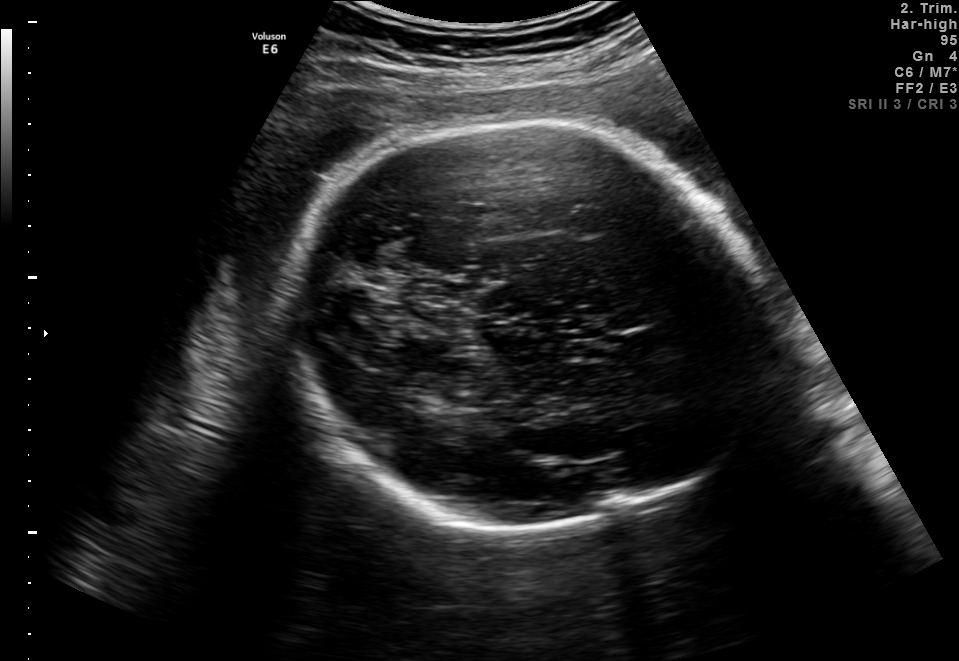
In this fetal brain, trans-thalamic plane, give bounding boxes for the head outline, cavum septum pellucidum (CSP), and lateral ventricle (LV), where visible.

Head: [292,116,763,533]